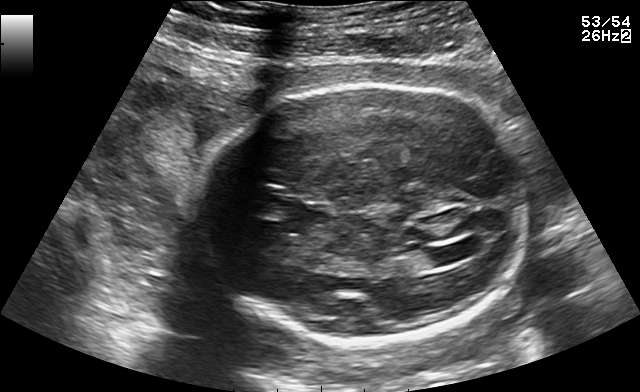
In this fetal brain, trans-ventricular plane, give bounding boxes for the head outline, cavum septum pellucidum (CSP), and lateral ventricle (LV), where visible.

Head: [196,77,537,349]
Lateral ventricle: [428,239,473,268]